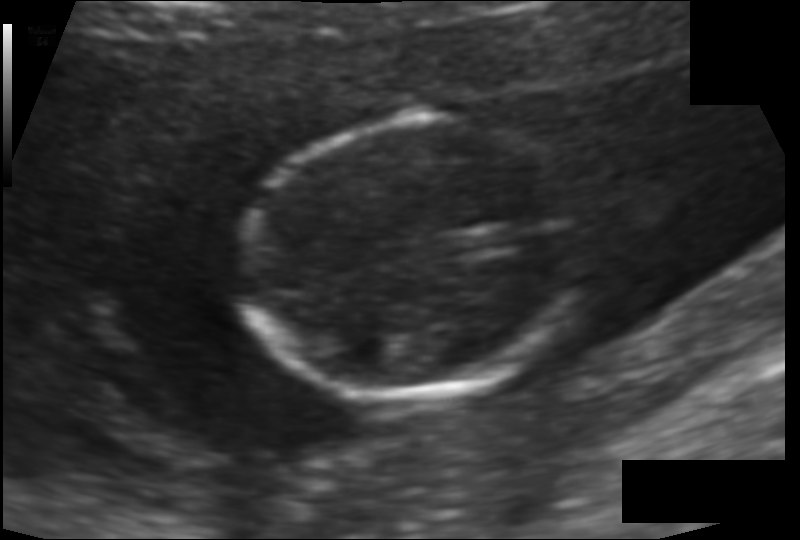
Fetal head ultrasound. Image width: 77.6 mm. Locate the fetal head.

Head: [246,118,586,396]